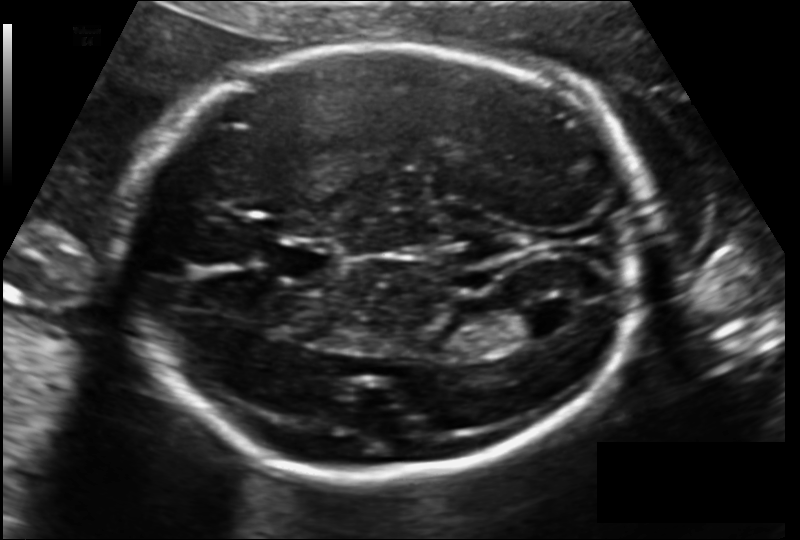
Fetal head ultrasound. Image width: 118.5 mm. Give [x1,y1,x2,y2] bounding boxes for each visible structure among: fetal head, CSP, LV.

Head: [127,45,647,474]
CSP: [274,244,340,281]
Lateral ventricle: [496,298,563,346]